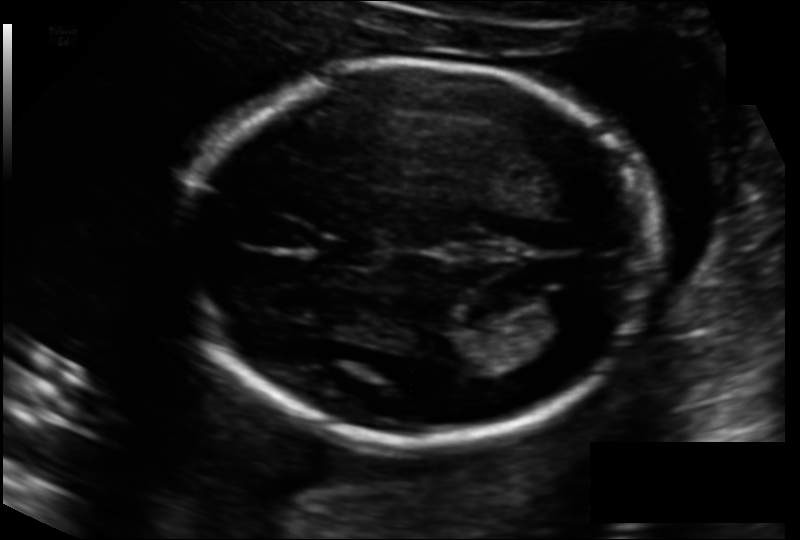
Fetal head ultrasound. Image width: 106.6 mm. Locate the fetal head and, if visible, the cavum septum pellucidum (CSP) and lateral ventricle (LV). Give bounding boxes as [x1,y1,x2,y2].

Head: [180,61,657,444]
CSP: [319,234,381,270]
Lateral ventricle: [523,283,595,341]